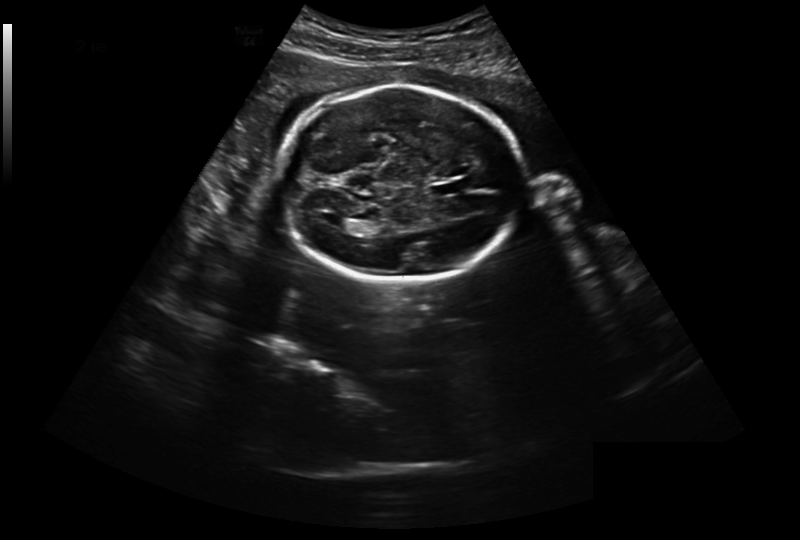
Fetal head ultrasound. Image width: 241.1 mm. Where is the lateral ventricle?

Lateral ventricle bounding box: [324,212,351,233]